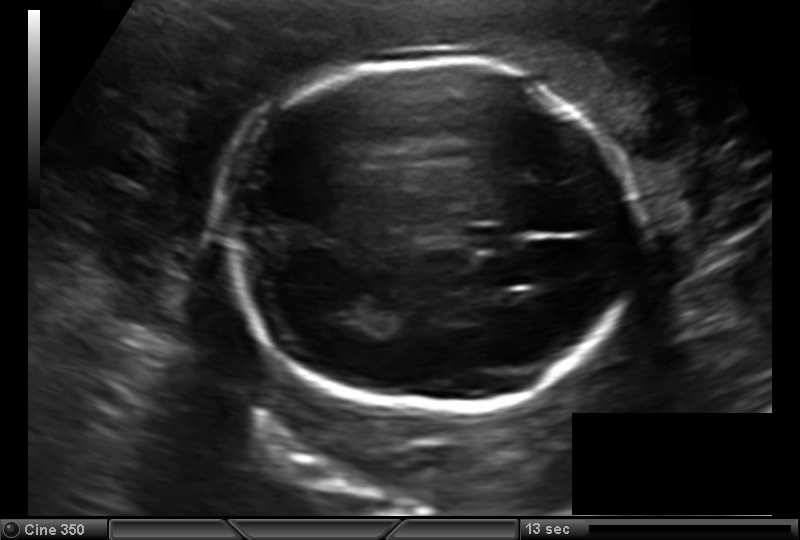
Fetal head ultrasound. Image width: 125.6 mm. Where is the fetal head?

Head bounding box: [223,60,642,408]